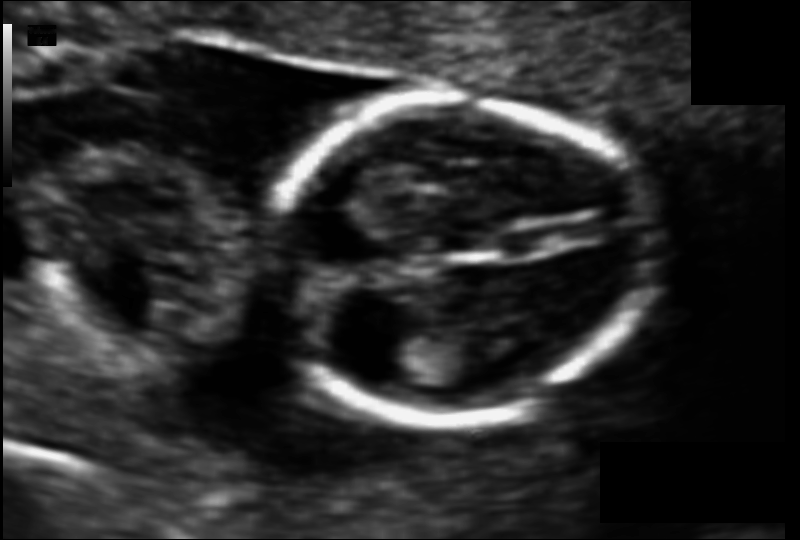
In this fetal head ultrasound, give the bounding box of the fetal head. Image width: 66.6 mm.

[262,100,655,419]